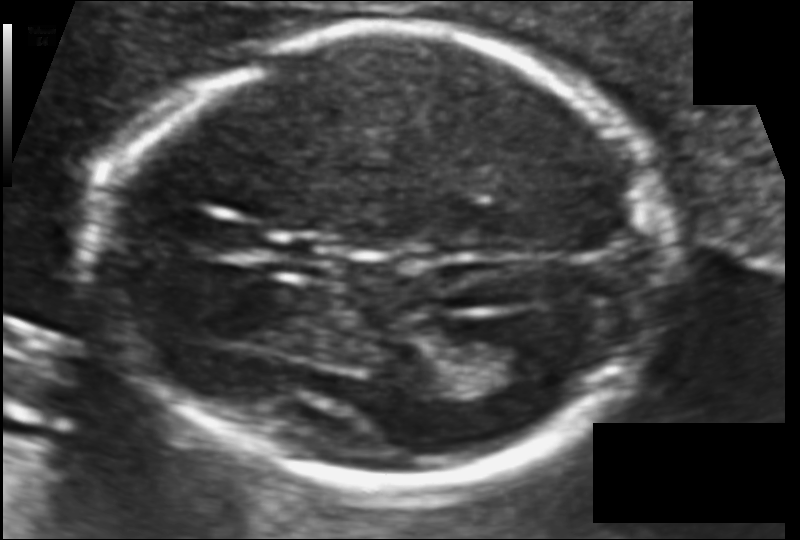
In this fetal head ultrasound, give the bounding box of the fetal head. Image width: 78.9 mm.

[102,28,662,488]